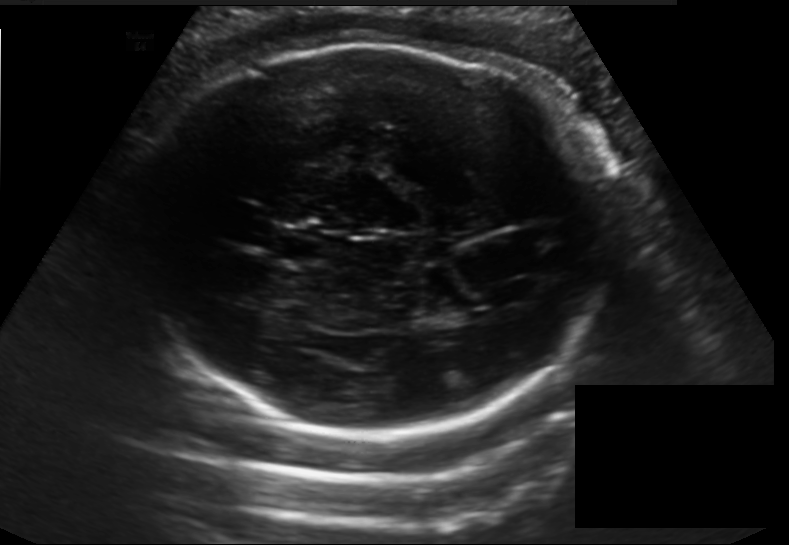
Fetal head ultrasound. Image width: 156.6 mm. Where is the fetal head?

Head bounding box: [128,44,610,435]